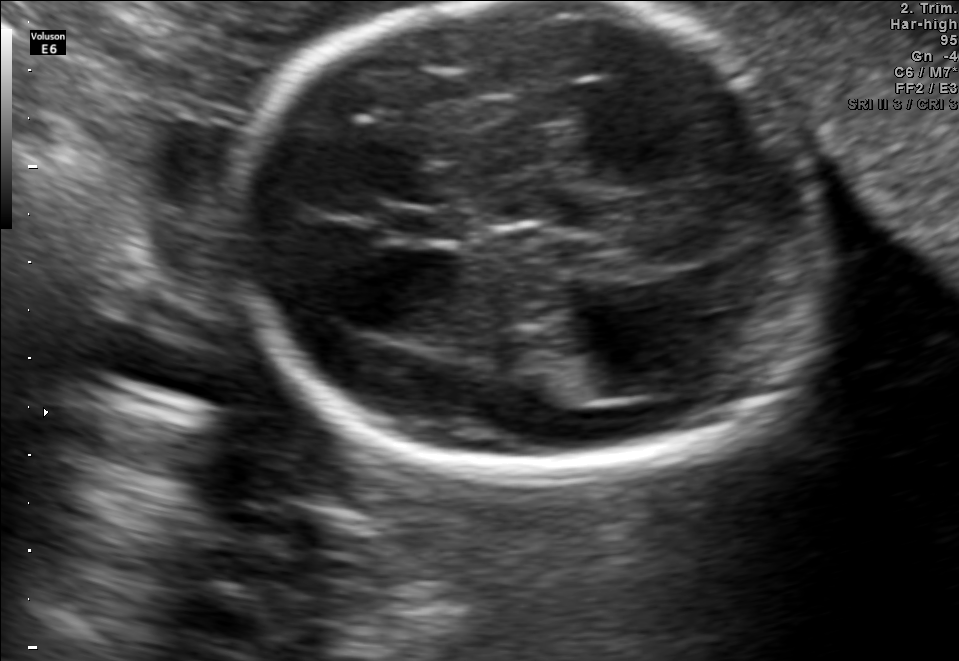
Fetal brain, trans-thalamic plane. Give [x1,y1,x2,y2] bounding boxes for each visible structure among: fetal head, CSP, LV.

Head: [230,2,823,479]
CSP: [383,204,464,241]
Lateral ventricle: [551,342,677,404]